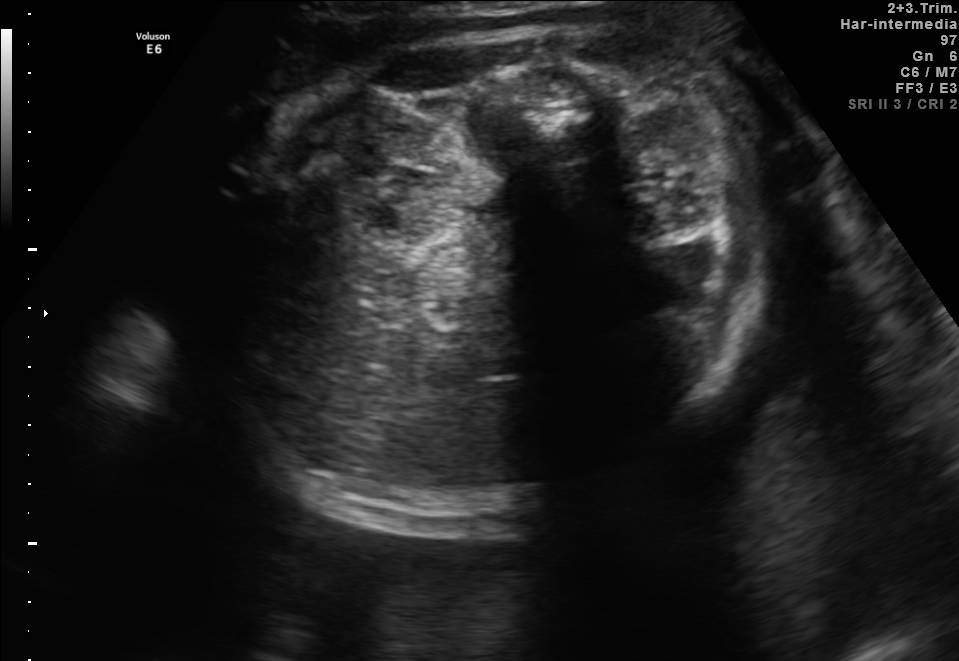
Classify this ultrasound image as one of these — fetal abdomen, fetal brain, fetal femur, fetal thorax, maternal cervix, or other. If it's fetal brain and one of the three standard brain planes (trans-thalamic, trans-cerebellum, trans-ventricular), name which.

Other